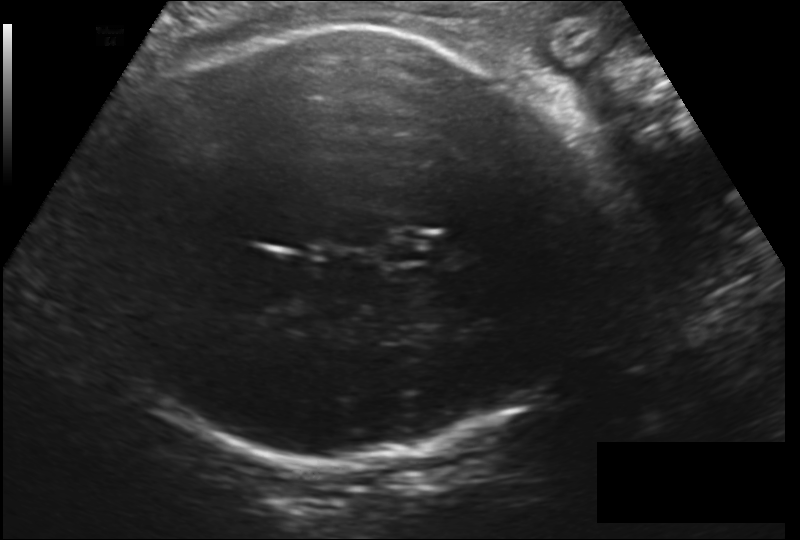
Fetal head ultrasound. Image width: 169.8 mm. Where is the fetal head?

Head bounding box: [93,27,609,466]